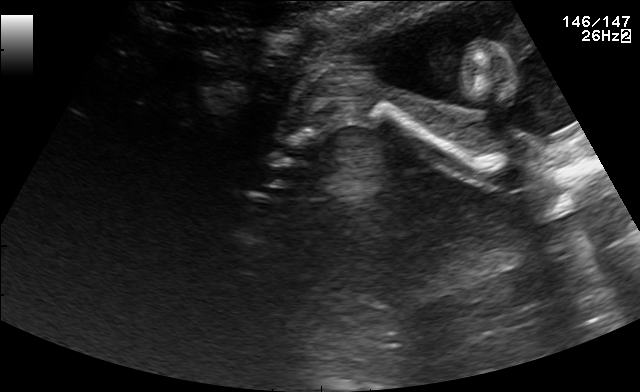
This is a 2D ultrasound frame. Does it show fetal abdomen, fetal brain, fetal femur, fetal thorax, maternal cervix, or other? If it's fetal brain and one of the three standard brain planes (trans-thalamic, trans-cerebellum, trans-ventricular), name which.

Other